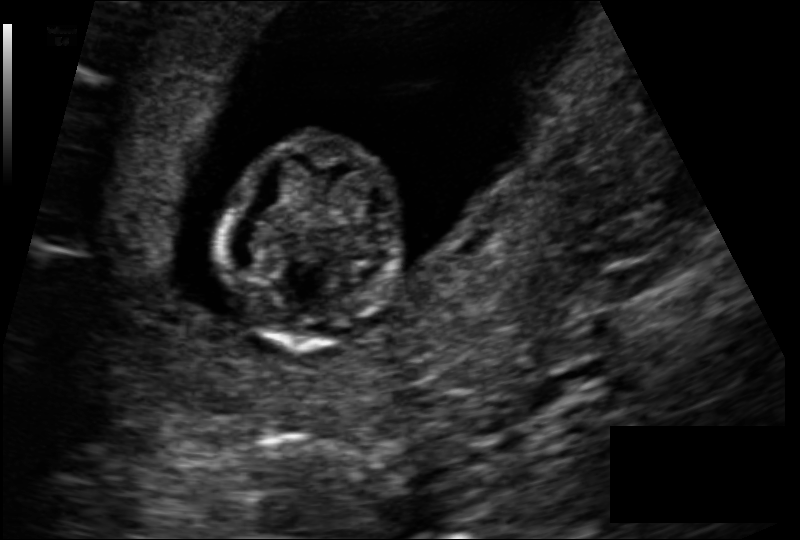
Fetal head ultrasound. Image width: 90.6 mm. Where is the fetal head?

Head bounding box: [219,137,405,350]